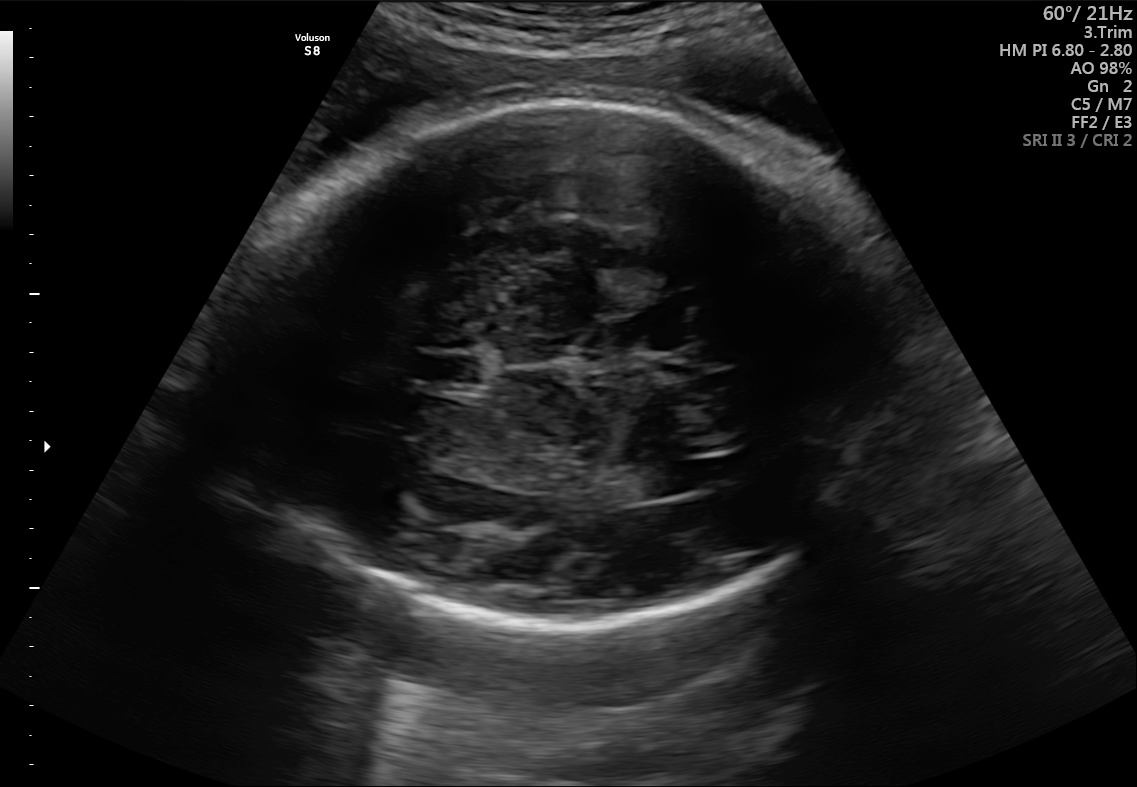
Which standard ultrasound plane is shown: fetal abdomen, fetal brain, fetal femur, fetal thorax, maternal cervix, or other? If it's fetal brain and one of the three standard brain planes (trans-thalamic, trans-cerebellum, trans-ventricular), name which.

Fetal brain (trans-ventricular plane)